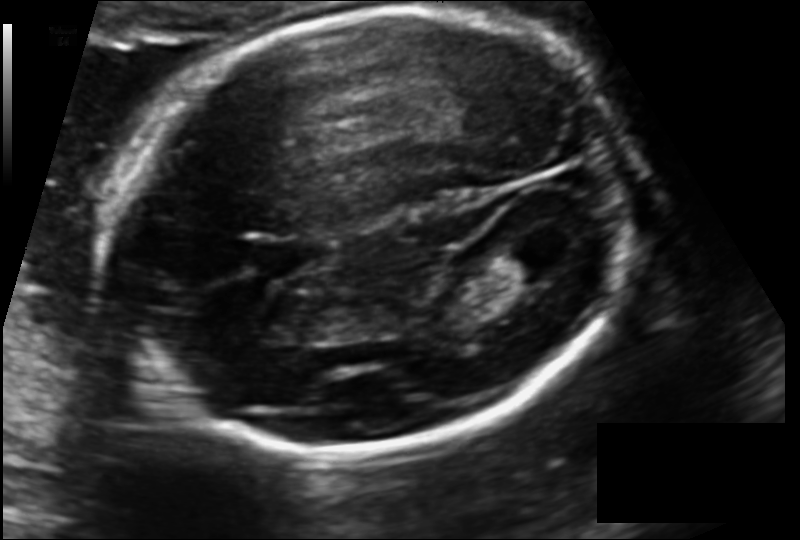
Fetal head ultrasound. Image width: 105.5 mm. Where is the fetal head?

Head bounding box: [111,9,637,453]